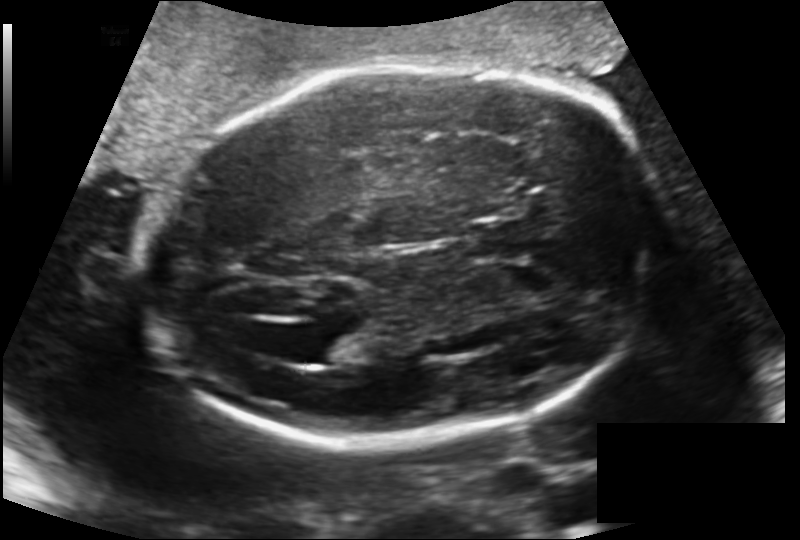
Fetal head ultrasound. Image width: 136.0 mm. Give [x1,y1,x2,y2] bounding boxes for each visible structure among: fetal head, CSP, LV.

Head: [142,63,668,444]
CSP: [467,216,534,262]
Lateral ventricle: [308,330,361,367]